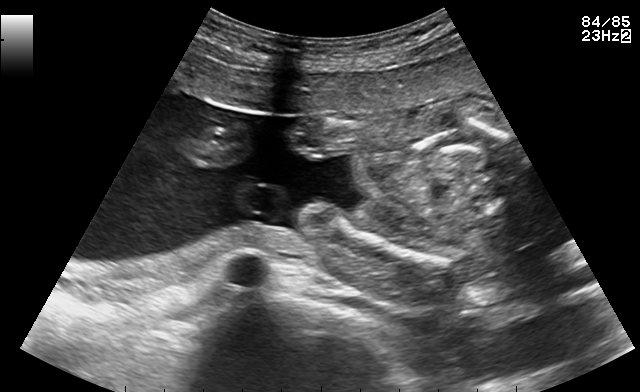
Classify this ultrasound image as one of these — fetal abdomen, fetal brain, fetal femur, fetal thorax, maternal cervix, or other. If it's fetal brain and one of the three standard brain planes (trans-thalamic, trans-cerebellum, trans-ventricular), name which.

Fetal femur